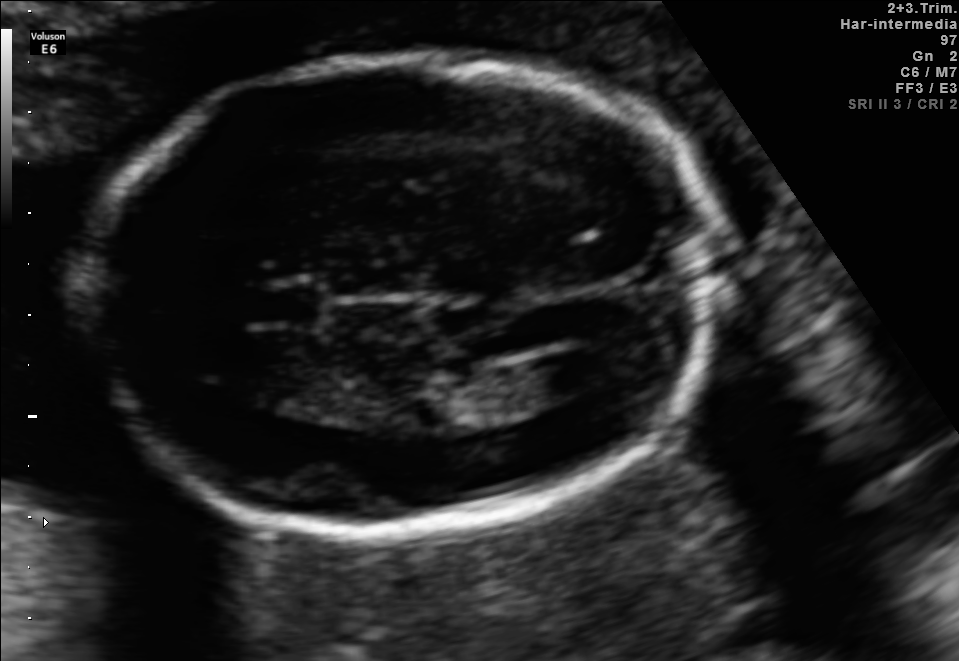
In this fetal brain, trans-ventricular plane, give bounding boxes for the head outline, cavum septum pellucidum (CSP), and lateral ventricle (LV), where visible.

Head: [67,49,742,548]
CSP: [249,288,318,322]
Lateral ventricle: [534,341,619,402]